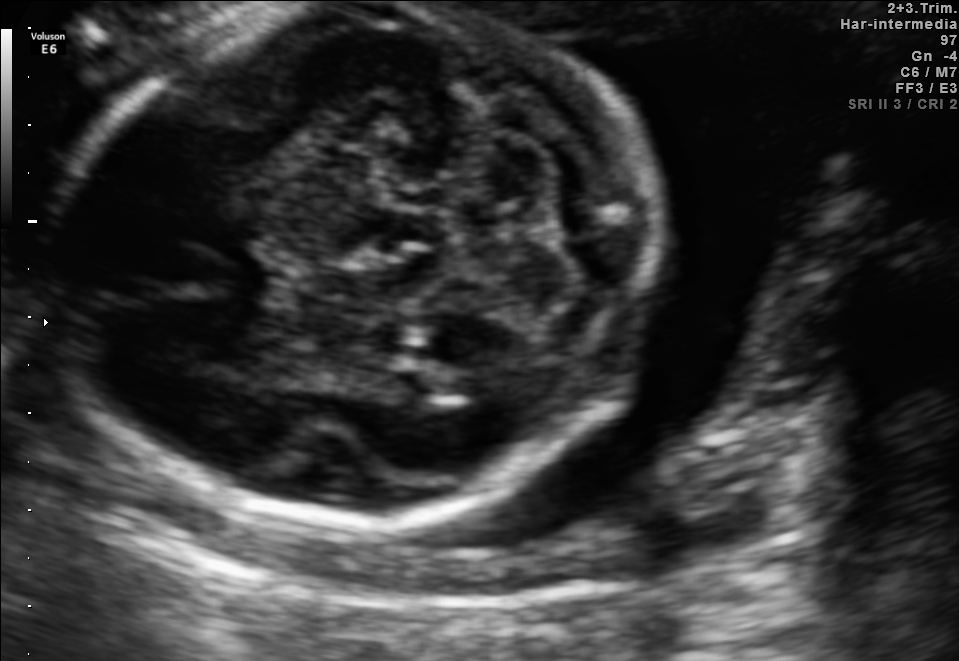
Fetal brain, trans-cerebellum plane. Where is the fetal head?

Head bounding box: [51,4,656,525]